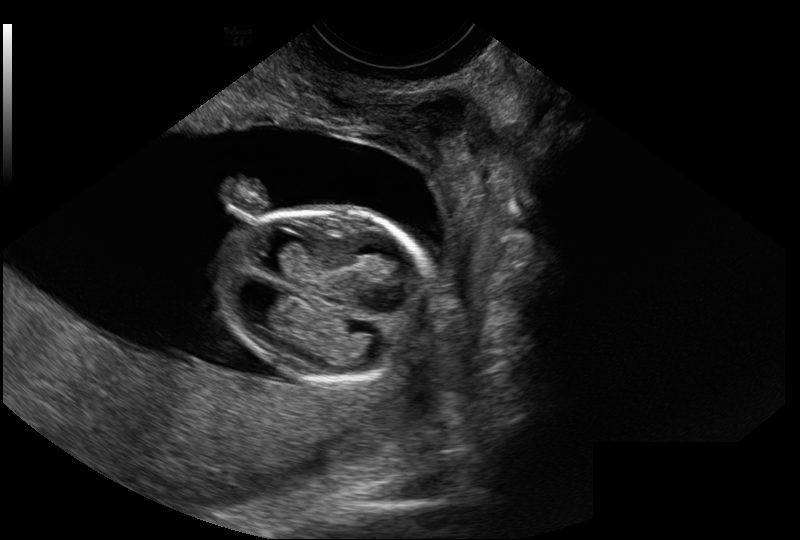
Fetal head ultrasound. Image width: 91.6 mm. Where is the fetal head?

Head bounding box: [216,210,435,382]